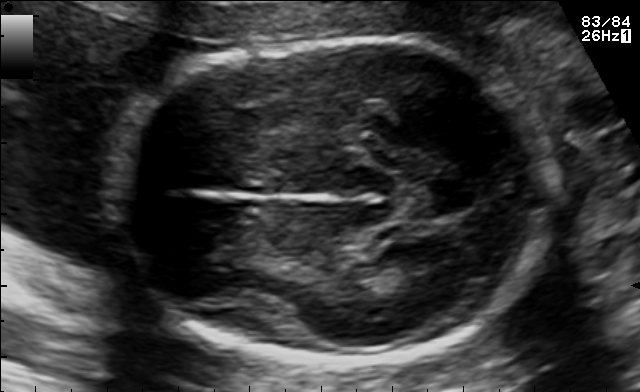
In this fetal brain, trans-thalamic plane, give bounding boxes for the head outline, cavum septum pellucidum (CSP), and lateral ventricle (LV), where visible.

Head: [113,39,559,361]